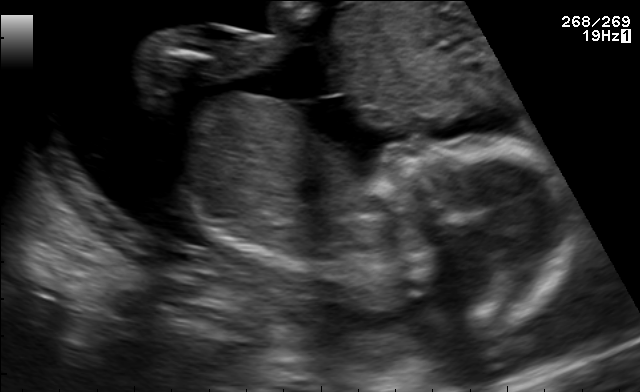
Identify the standard plane in this ultrasound image: fetal abdomen, fetal brain, fetal femur, fetal thorax, maternal cervix, or other. If it's fetal brain and one of the three standard brain planes (trans-thalamic, trans-cerebellum, trans-ventricular), name which.

Other